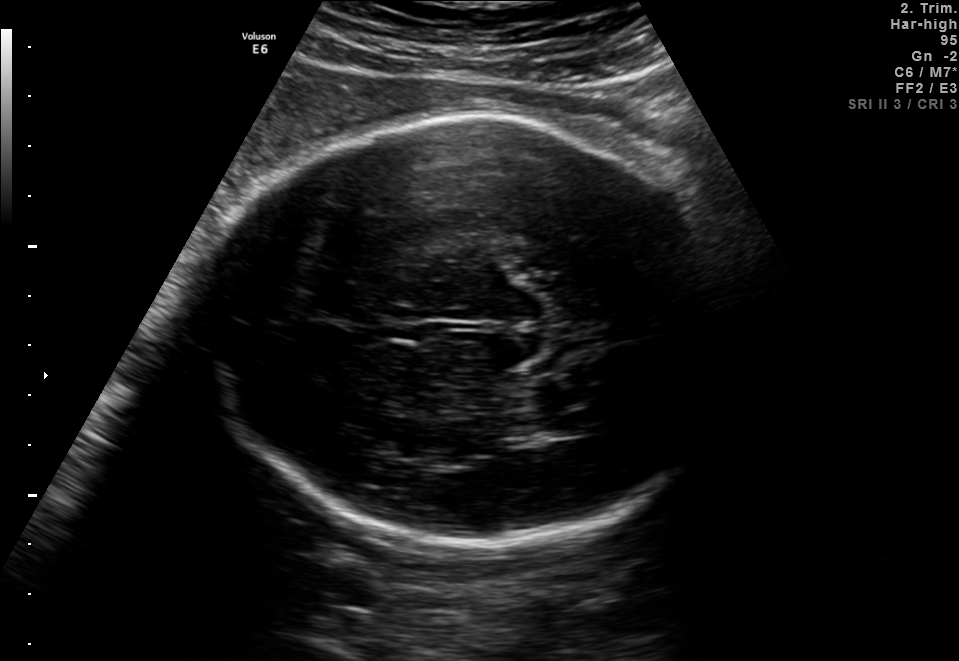
In this fetal brain, trans-thalamic plane, give the bounding box of the lateral ventricle.

[538,409,605,441]